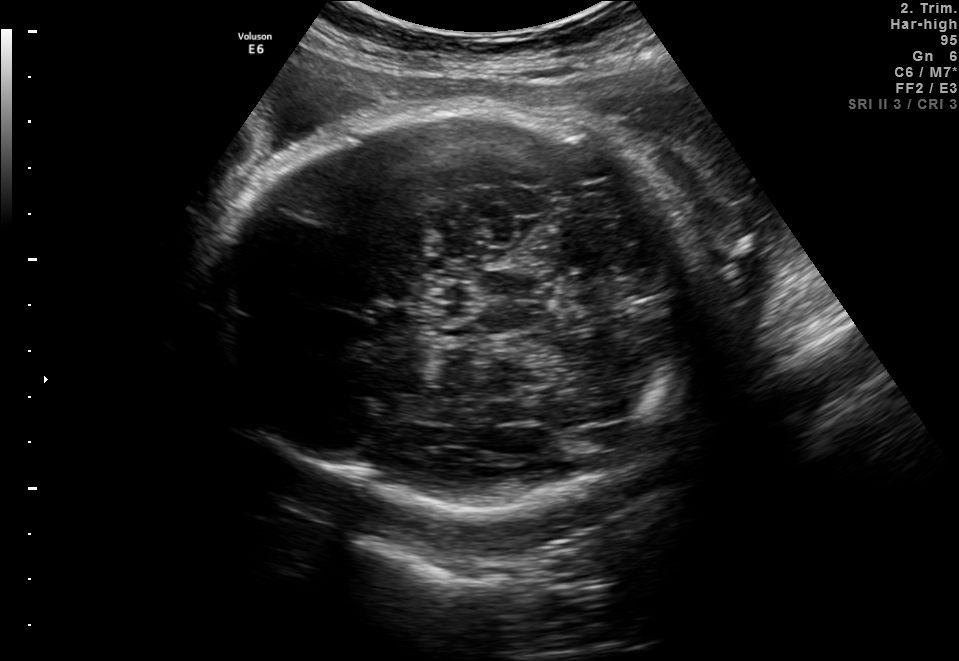
Fetal brain, trans-thalamic plane. Locate the fetal head.

Head: [207,102,694,515]